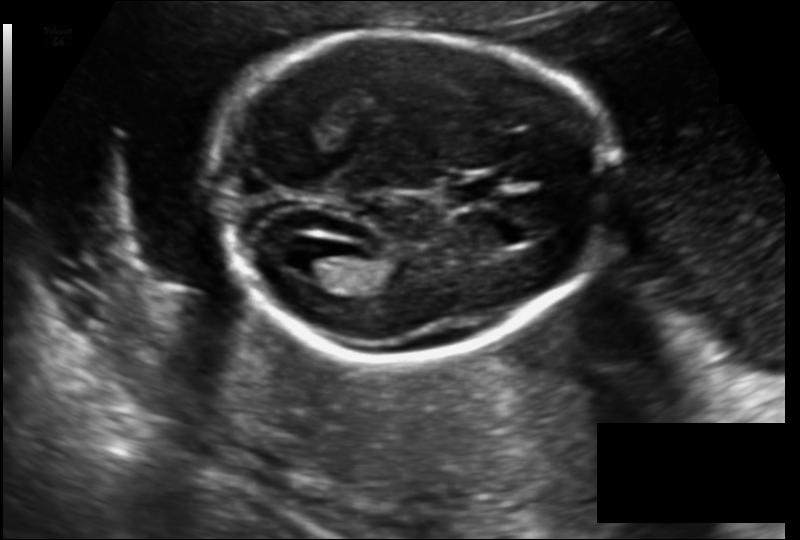
Estimate the fetal head circumference from this 2D ultrasound. Image width: 113.3 mm.

Head circumference: 168.9 mm.